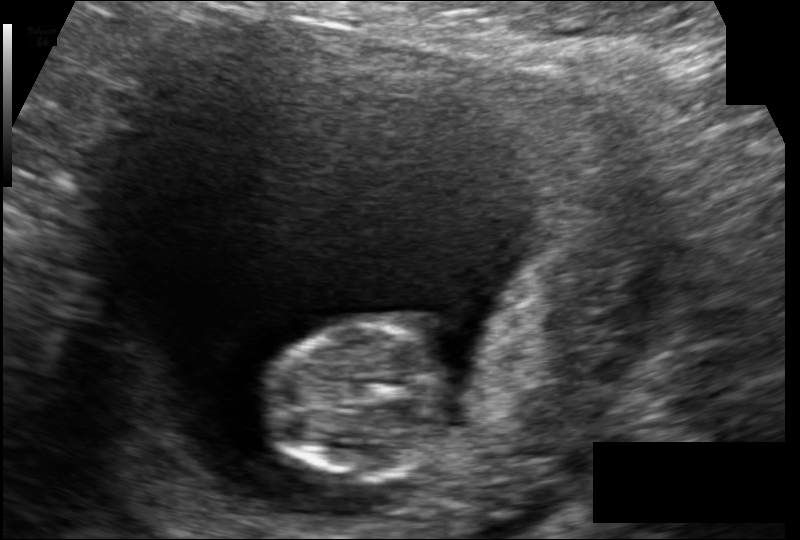
From this fetal ultrasound, estimate the head circumference (image width 93.6 mm).

Head circumference: 65.7 mm.